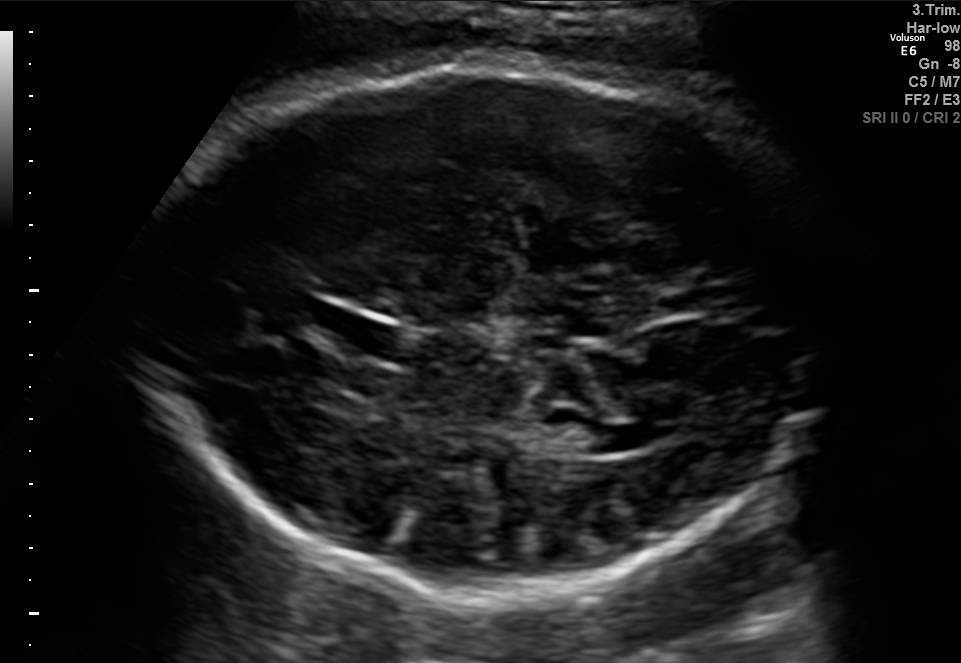
Fetal brain, trans-thalamic plane. Where is the fetal head?

Head bounding box: [131,70,830,589]